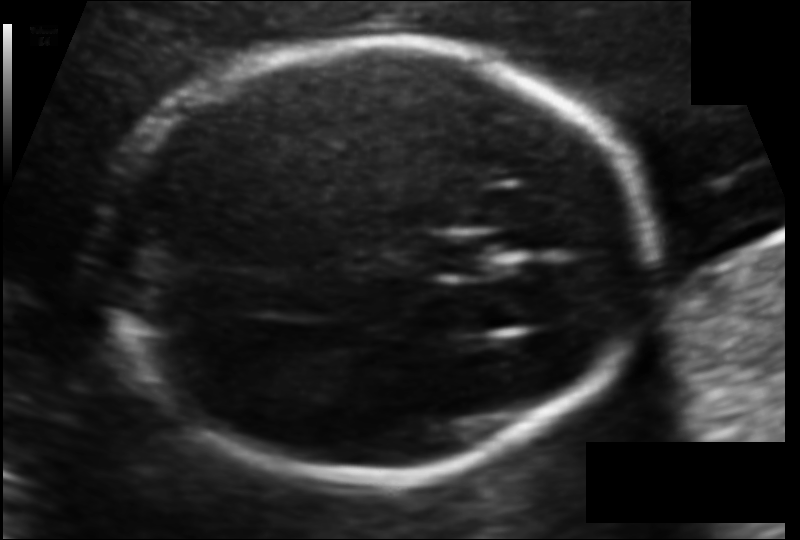
Fetal head ultrasound. Image width: 83.5 mm. Give [x1,y1,x2,y2] bounding boxes for each visible structure among: fetal head, CSP, LV.

Head: [105,41,650,480]
CSP: [429,235,497,278]